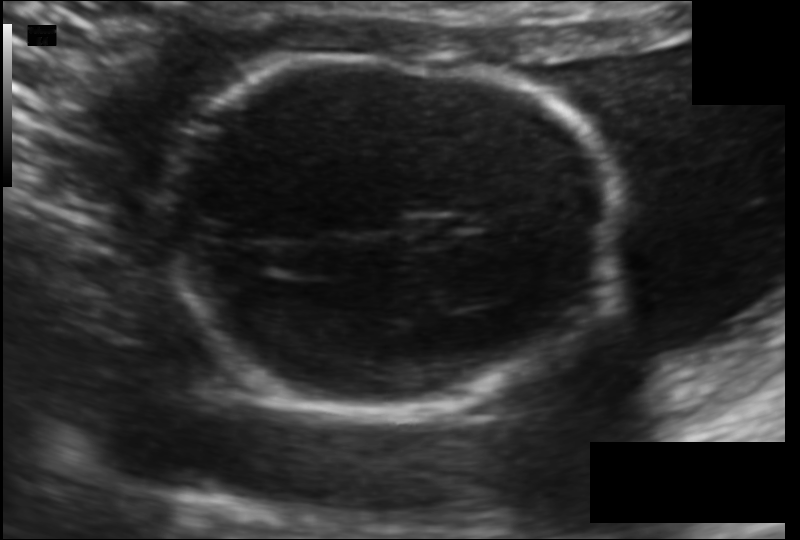
Measure the fetal head circumference shown in this ultrasound image. Image width: 91.8 mm.

Head circumference: 150.4 mm.